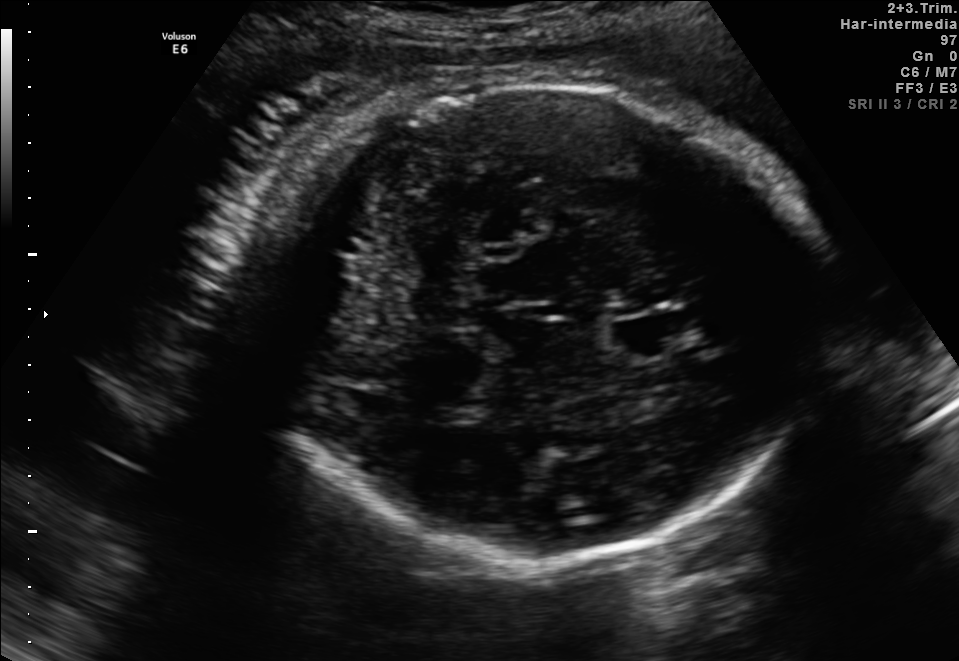
In this fetal brain, trans-thalamic plane, give the bounding box of the fetal head.

[225,83,818,562]